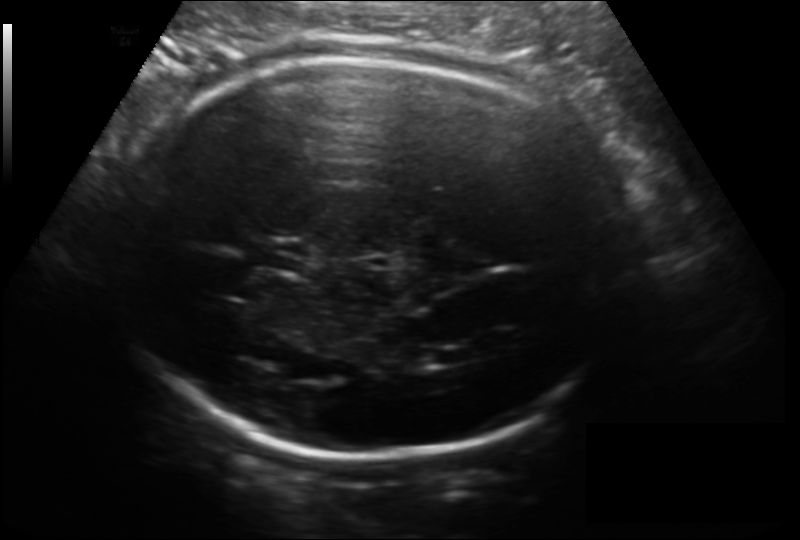
Fetal head ultrasound. Image width: 133.1 mm. Locate the fetal head and, if visible, the cavum septum pellucidum (CSP) and lateral ventricle (LV). Give bounding boxes as [x1,y1,x2,y2].

Head: [109,59,629,457]